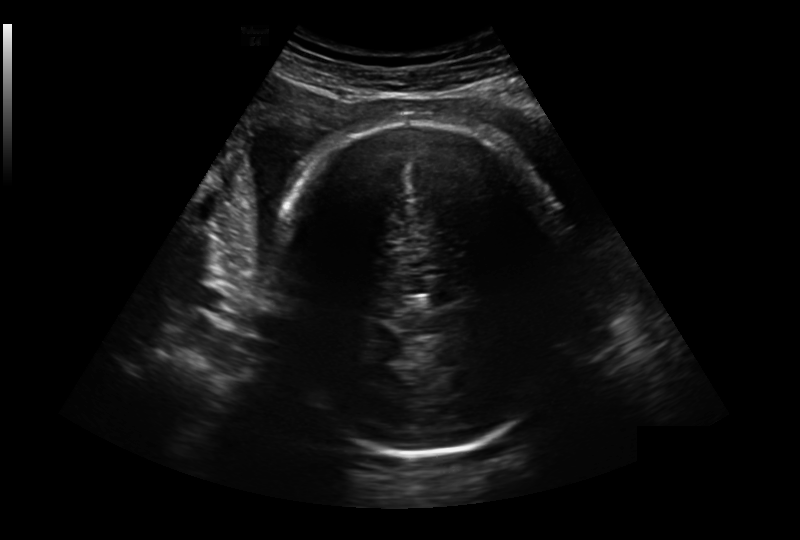
In this fetal head ultrasound, give bounding boxes for the head outline, cavum septum pellucidum (CSP), and lateral ventricle (LV), where visible. Image width: 225.0 mm.

Head: [274,122,564,454]